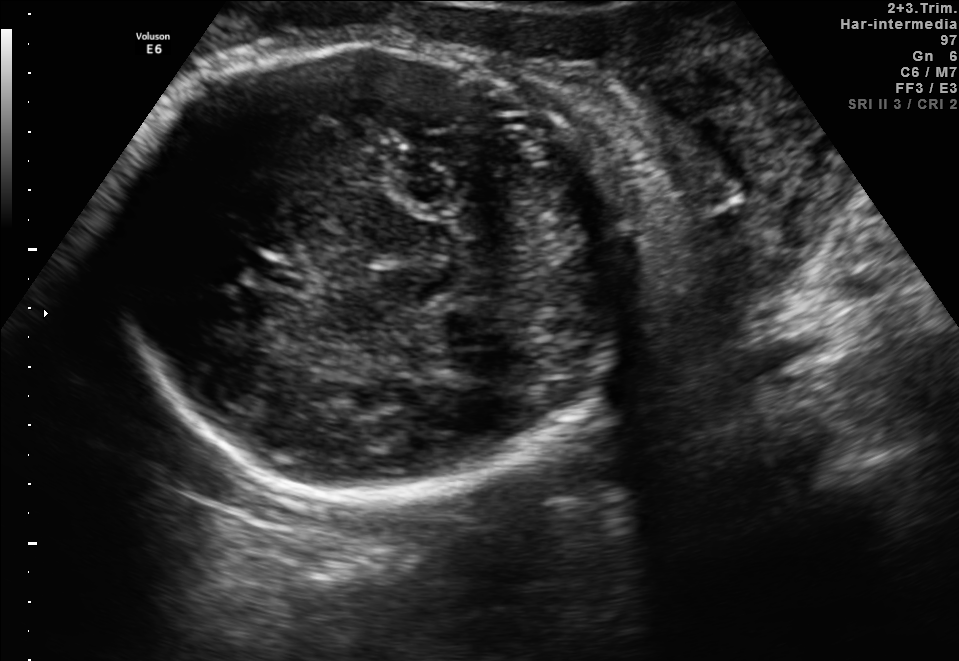
Identify the standard plane in this ultrasound image: fetal abdomen, fetal brain, fetal femur, fetal thorax, maternal cervix, or other. If it's fetal brain and one of the three standard brain planes (trans-thalamic, trans-cerebellum, trans-ventricular), name which.

Fetal brain (trans-thalamic plane)